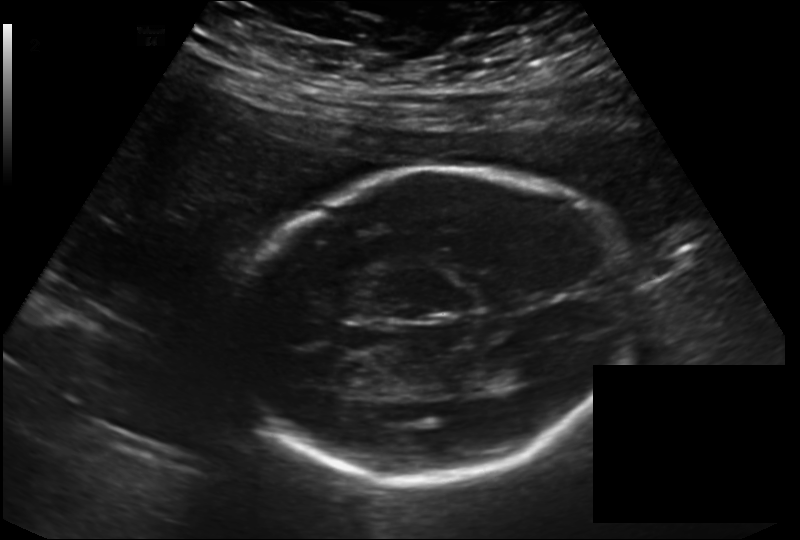
Fetal head ultrasound. Image width: 158.6 mm. Give [x1,y1,x2,y2] bounding boxes for each visible structure among: fetal head, CSP, LV.

Head: [239,167,633,483]